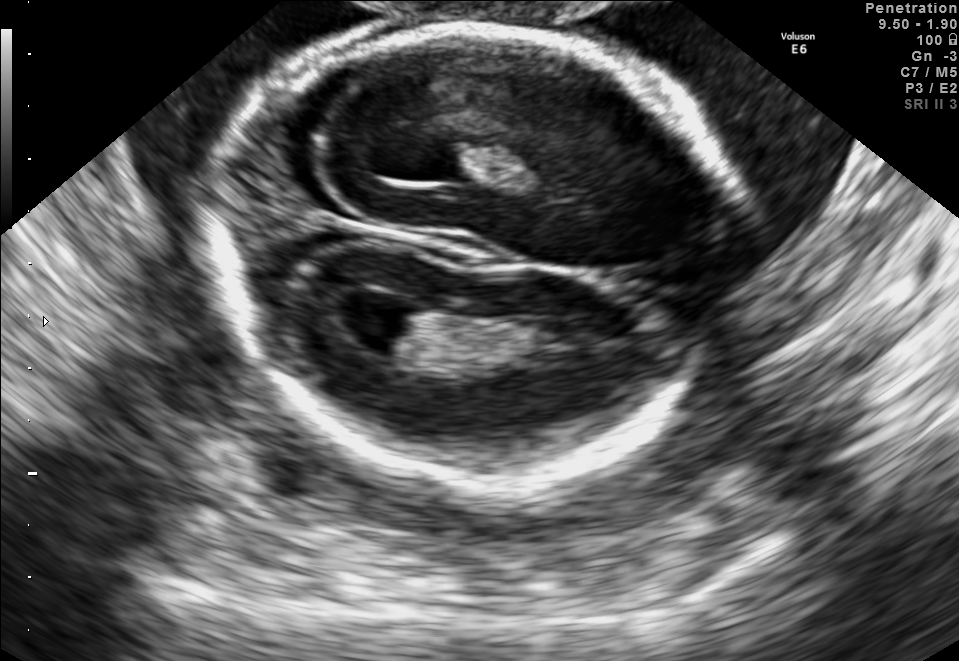
This is a 2D ultrasound frame. Does it show fetal abdomen, fetal brain, fetal femur, fetal thorax, maternal cervix, or other? If it's fetal brain and one of the three standard brain planes (trans-thalamic, trans-cerebellum, trans-ventricular), name which.

Fetal brain